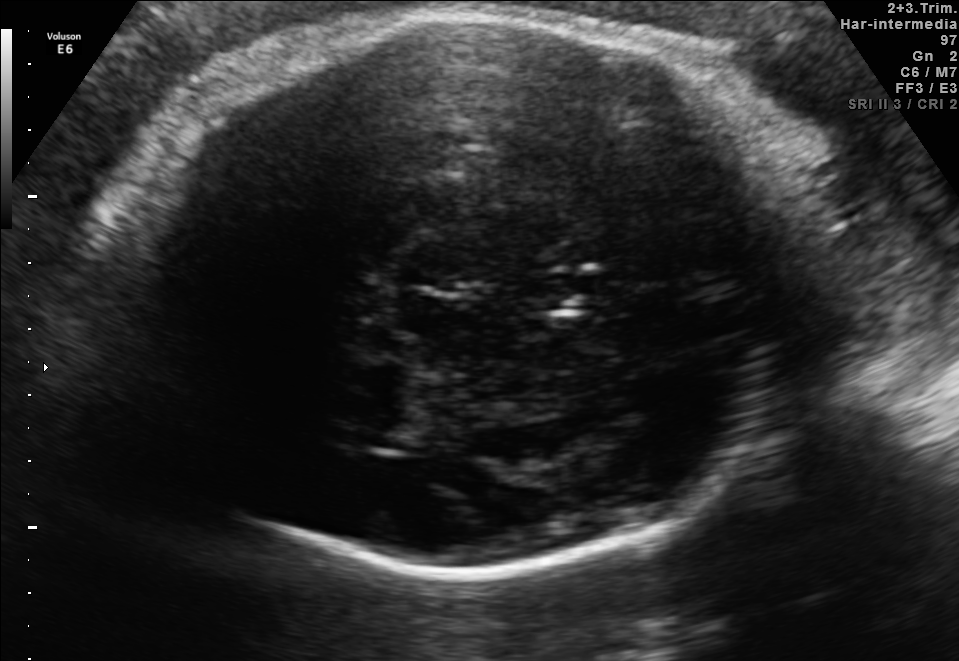
Fetal brain, trans-thalamic plane. Give [x1,y1,x2,y2] bounding boxes for each visible structure among: fetal head, CSP, LV.

Head: [89,14,818,567]
CSP: [530,275,597,309]
Lateral ventricle: [346,413,430,452]